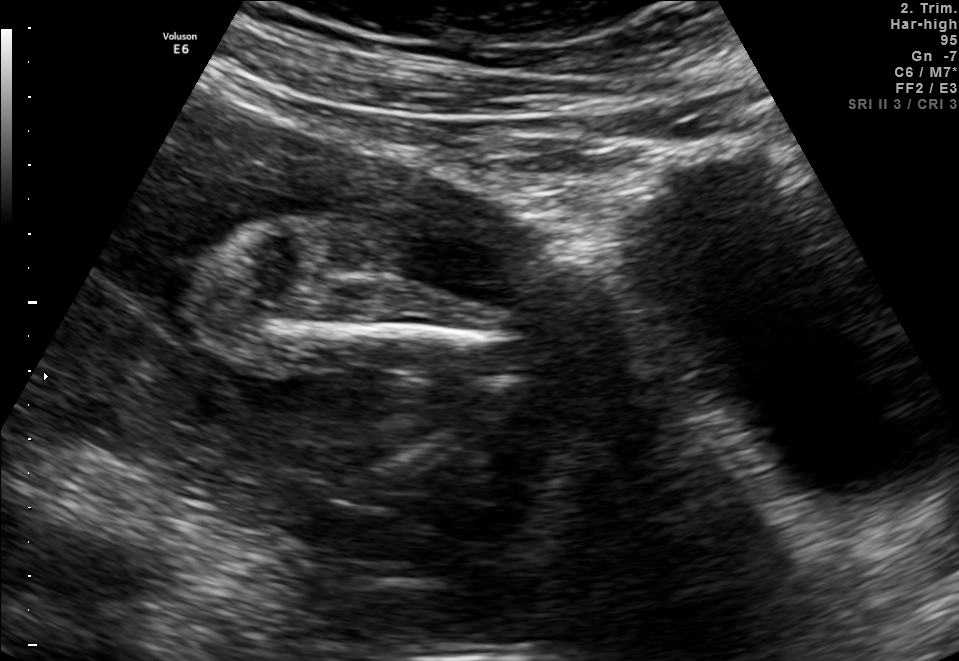
Classify this ultrasound image as one of these — fetal abdomen, fetal brain, fetal femur, fetal thorax, maternal cervix, or other. If it's fetal brain and one of the three standard brain planes (trans-thalamic, trans-cerebellum, trans-ventricular), name which.

Fetal femur